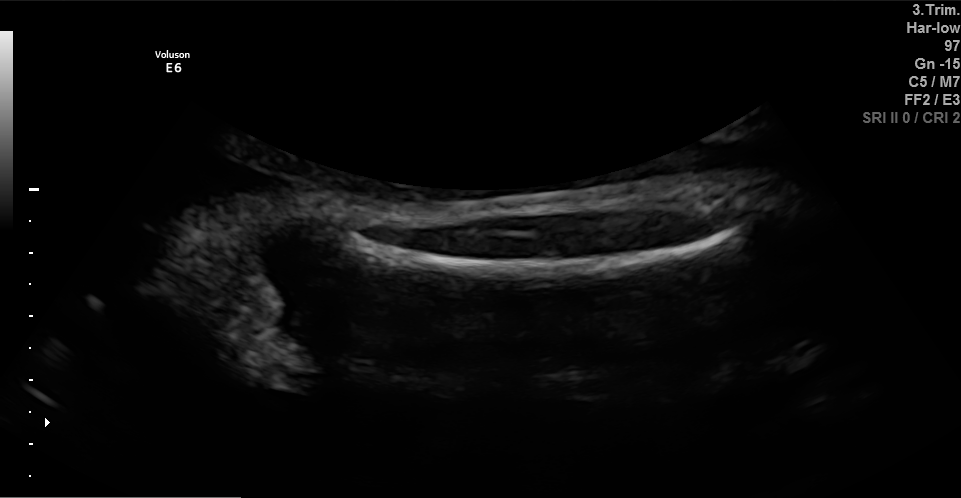
Classify this ultrasound image as one of these — fetal abdomen, fetal brain, fetal femur, fetal thorax, maternal cervix, or other. If it's fetal brain and one of the three standard brain planes (trans-thalamic, trans-cerebellum, trans-ventricular), name which.

Fetal femur